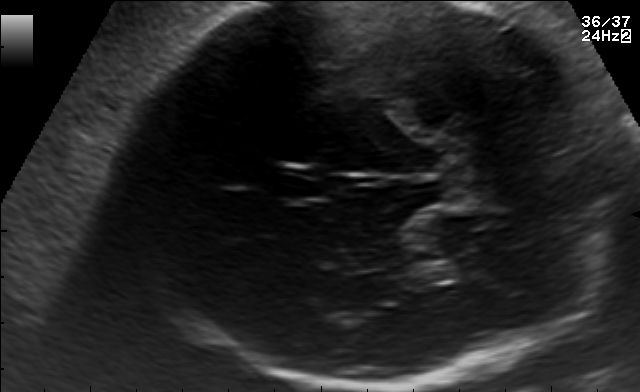
In this fetal brain, trans-thalamic plane, give the bounding box of the cavum septum pellucidum.

[273,168,329,198]